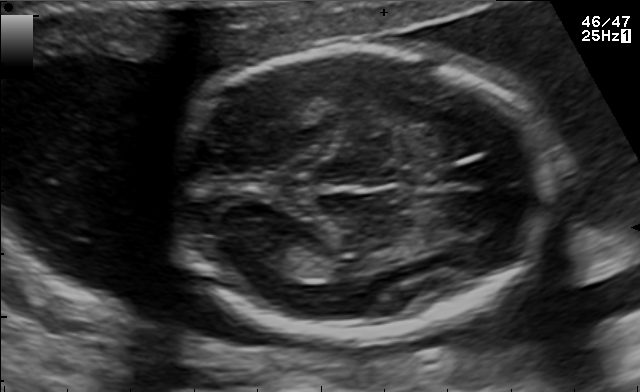
Fetal brain, trans-thalamic plane. Locate the fetal head.

Head: [172,48,546,338]